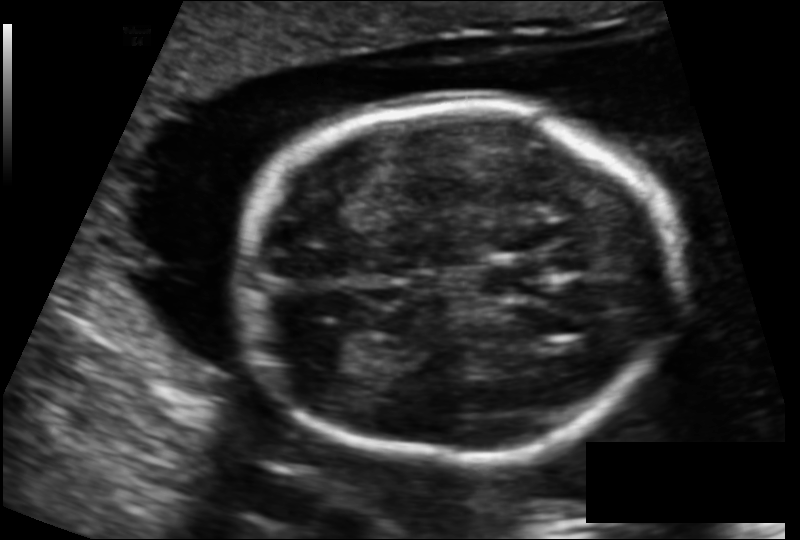
Fetal head ultrasound. Image width: 104.4 mm. Give [x1,y1,x2,y2] bounding boxes for each visible structure among: fetal head, CSP, LV.

Head: [239,105,677,462]
CSP: [485,264,548,297]
Lateral ventricle: [294,319,388,377]